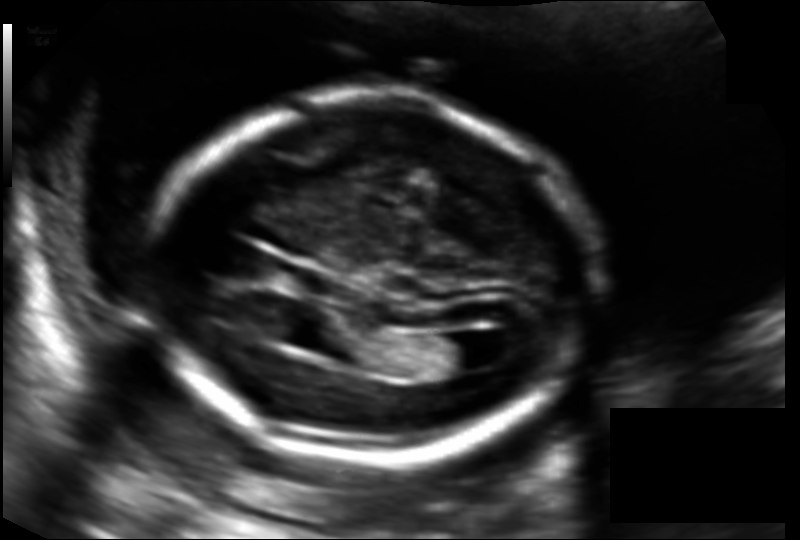
Fetal head ultrasound. Image width: 104.2 mm. Where is the cavum septum pellucidum?

CSP bounding box: [277,258,336,300]